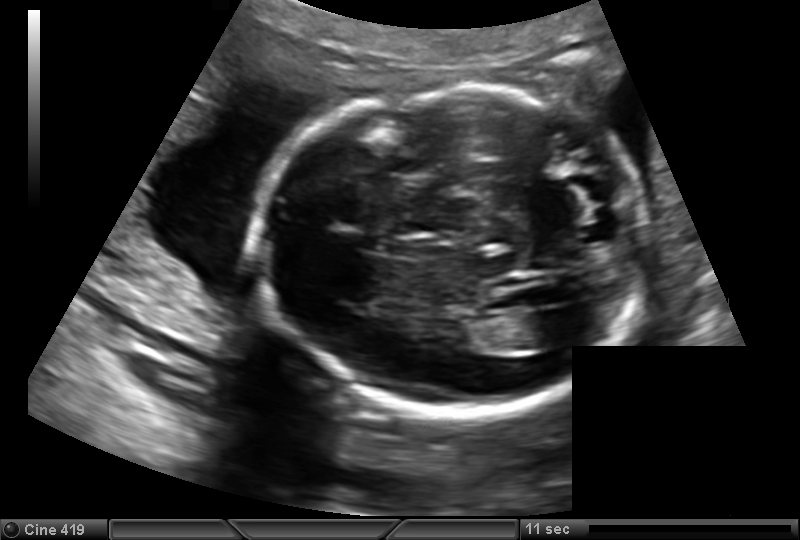
What is the fetal head circumference? Image width is 120.7 mm.

176.9 mm